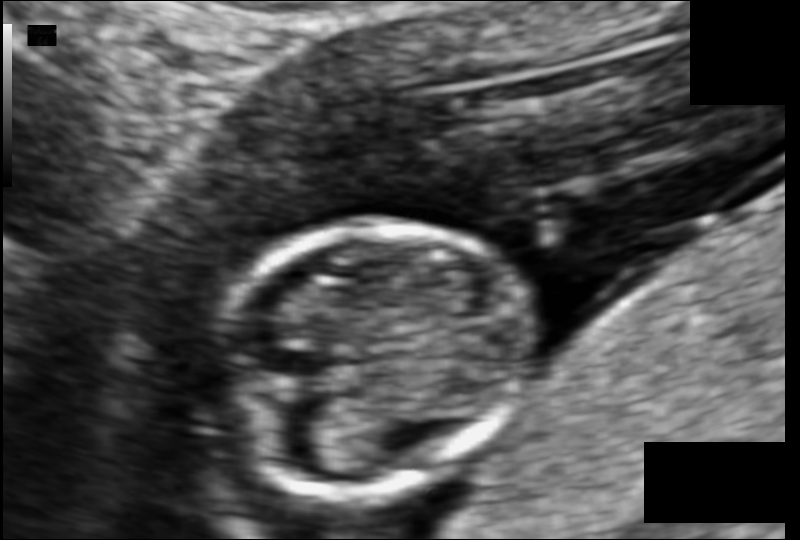
Fetal head ultrasound. Image width: 62.1 mm. Give [x1,y1,x2,y2] bounding boxes for each visible structure among: fetal head, CSP, LV.

Head: [216,223,532,493]